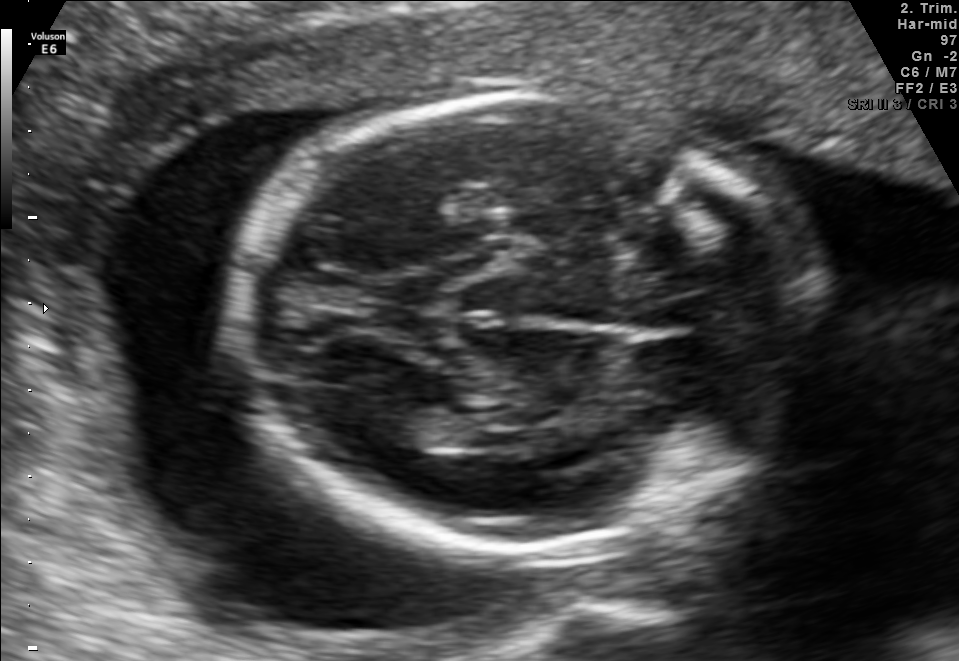
In this fetal brain, trans-thalamic plane, give bounding boxes for the head outline, cavum septum pellucidum (CSP), and lateral ventricle (LV), where visible.

Head: [225,96,832,547]
Lateral ventricle: [358,392,457,453]